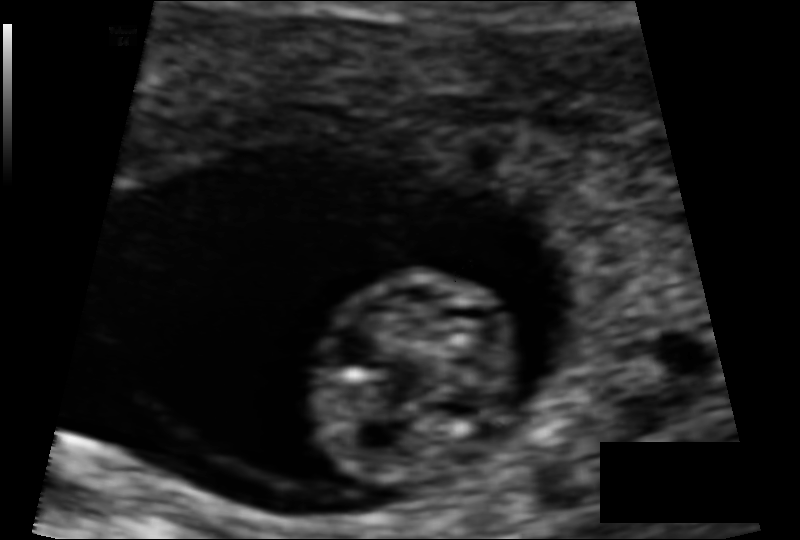
Fetal head ultrasound. Image width: 55.3 mm. Locate the fetal head.

Head: [310,269,523,485]